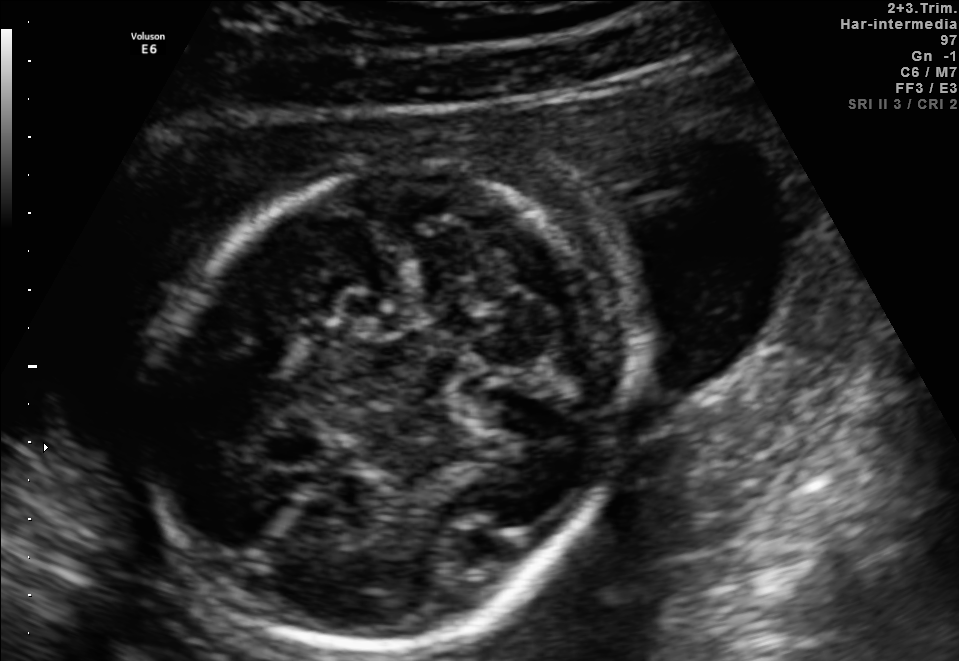
In this fetal brain, trans-cerebellum plane, give bounding boxes for the head outline, cavum septum pellucidum (CSP), and lateral ventricle (LV), where visible.

Head: [153,162,616,647]